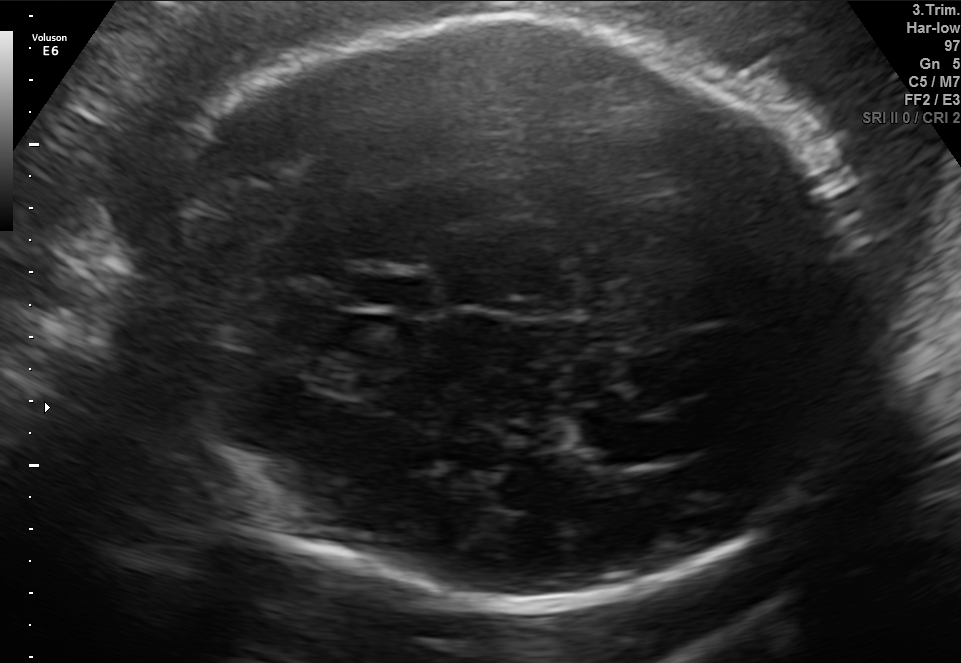
Fetal brain, trans-thalamic plane. Locate the lateral ventricle.

Lateral ventricle: [580,414,692,469]